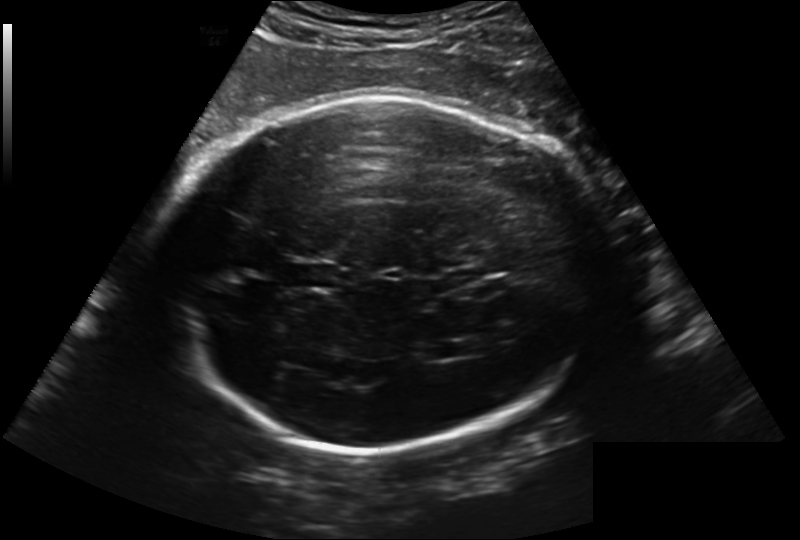
Fetal head ultrasound. Image width: 192.7 mm. Locate the cavum septum pellucidum.

CSP: [287,261,338,291]